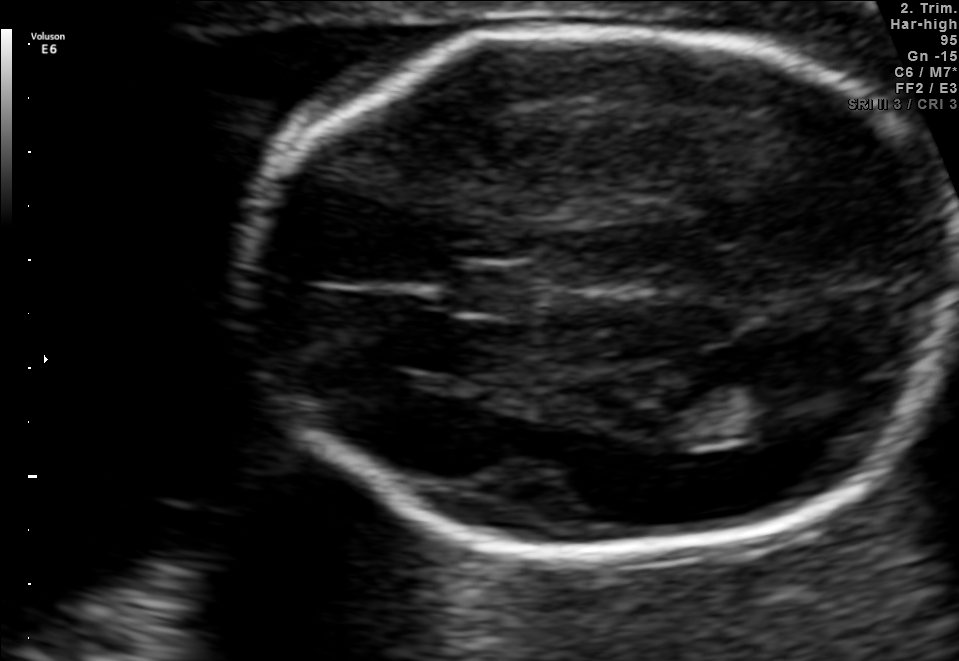
In this fetal brain, trans-thalamic plane, give the bounding box of the cavum septum pellucidum.

[453,265,531,313]